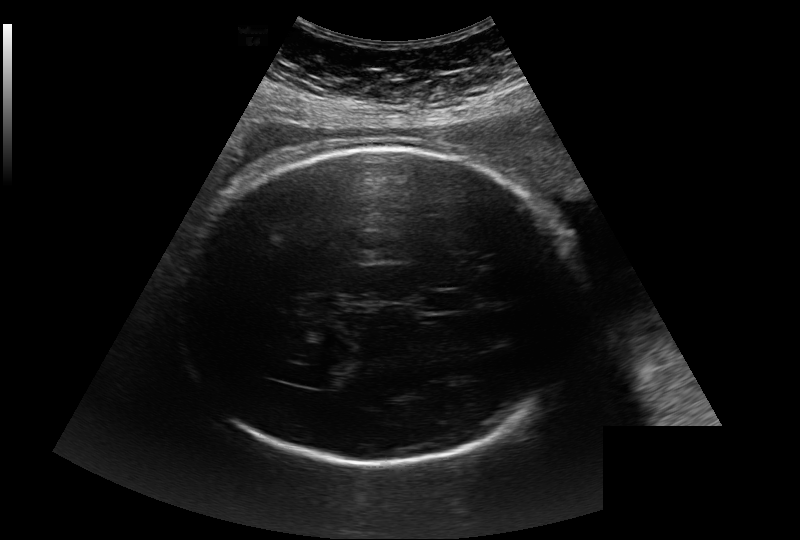
In this fetal head ultrasound, give bounding boxes for the head outline, cavum septum pellucidum (CSP), and lateral ventricle (LV), where visible. Image width: 227.4 mm.

Head: [178,147,579,465]
CSP: [418,288,475,314]
Lateral ventricle: [309,370,342,391]